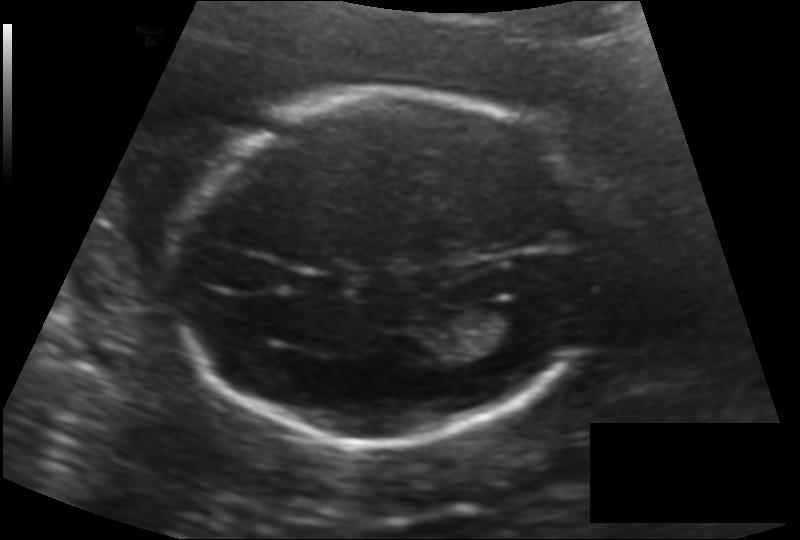
In this fetal head ultrasound, give the bounding box of the fetal head. Image width: 112.2 mm.

[169,91,594,445]